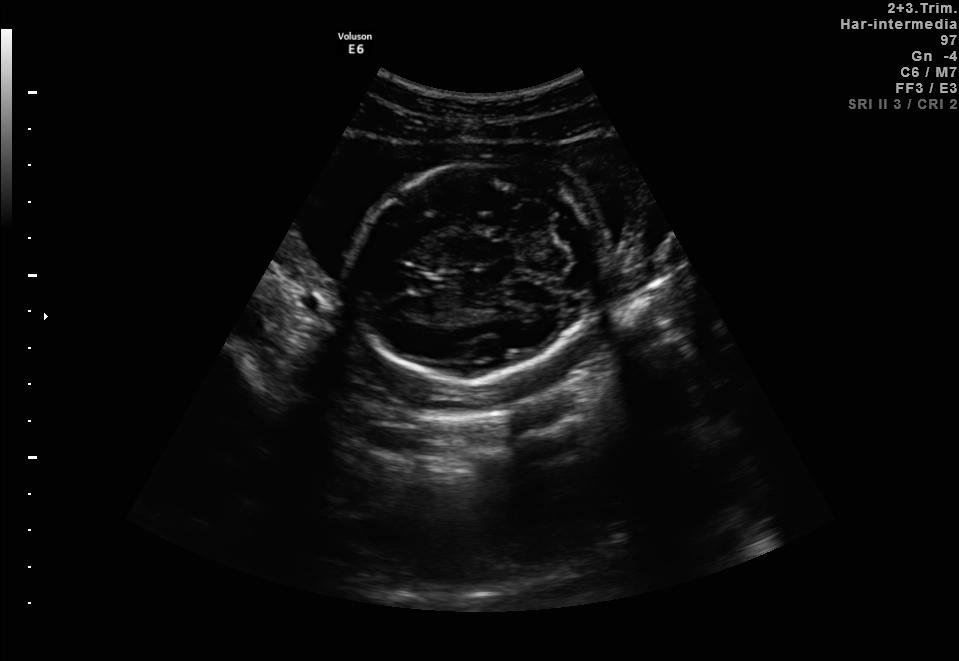
Fetal brain, trans-cerebellum plane. Locate the fetal head.

Head: [349,163,602,382]